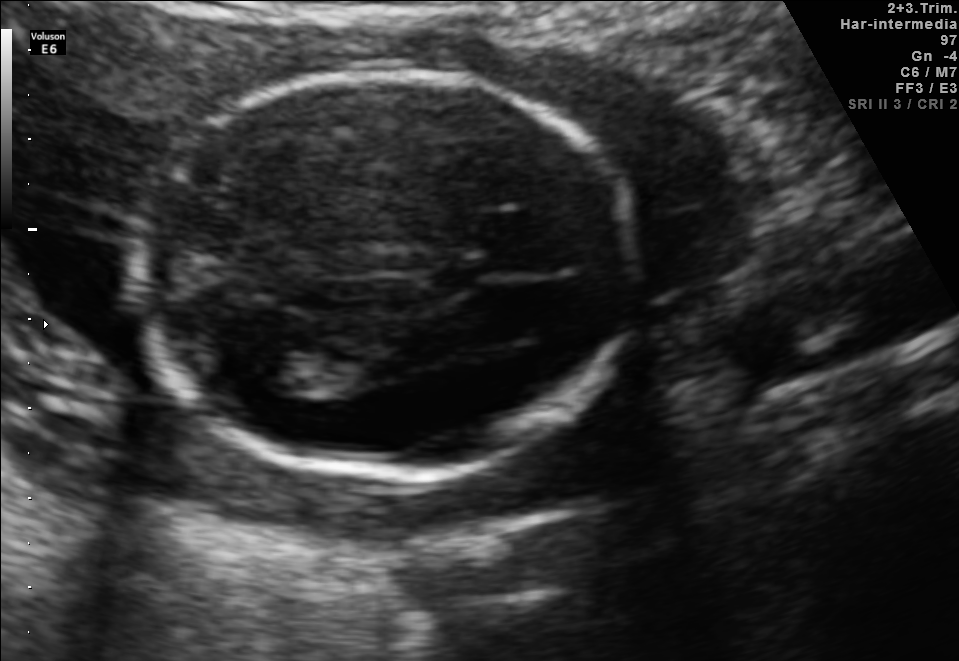
Identify the standard plane in this ultrasound image: fetal abdomen, fetal brain, fetal femur, fetal thorax, maternal cervix, or other. If it's fetal brain and one of the three standard brain planes (trans-thalamic, trans-cerebellum, trans-ventricular), name which.

Fetal brain (trans-ventricular plane)